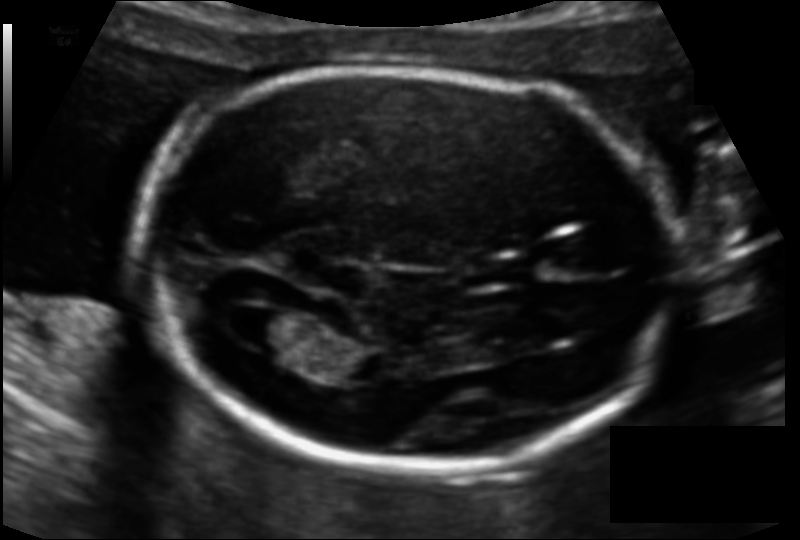
Fetal head ultrasound. Image width: 89.1 mm. Give [x1,y1,x2,y2] bounding boxes for each visible structure among: fetal head, CSP, LV.

Head: [140,66,673,471]
CSP: [468,252,532,293]
Lateral ventricle: [222,297,297,355]